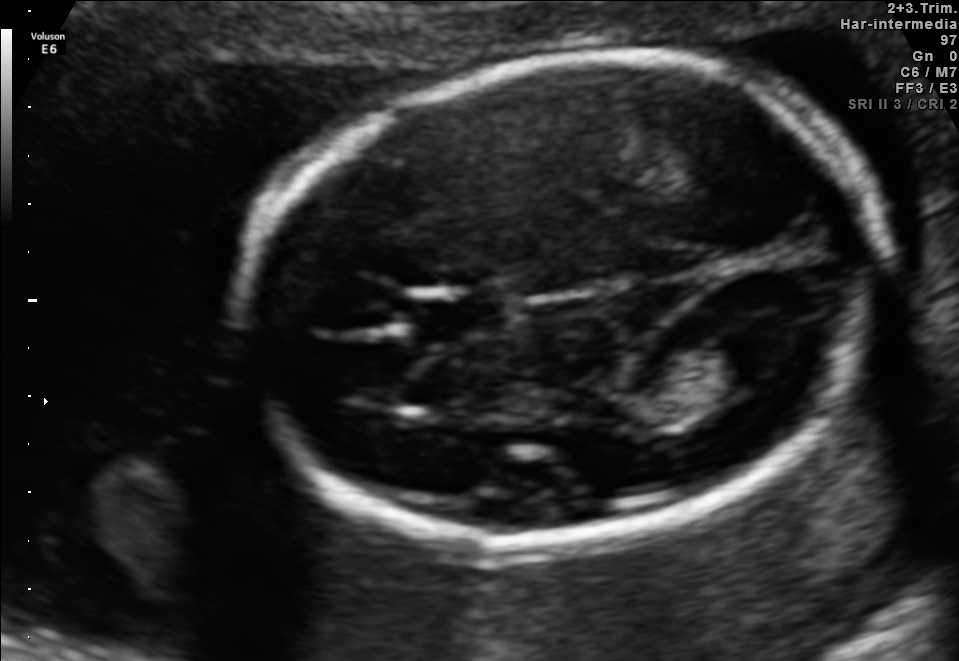
Fetal brain, trans-ventricular plane. Locate the fetal head.

Head: [235,49,896,564]